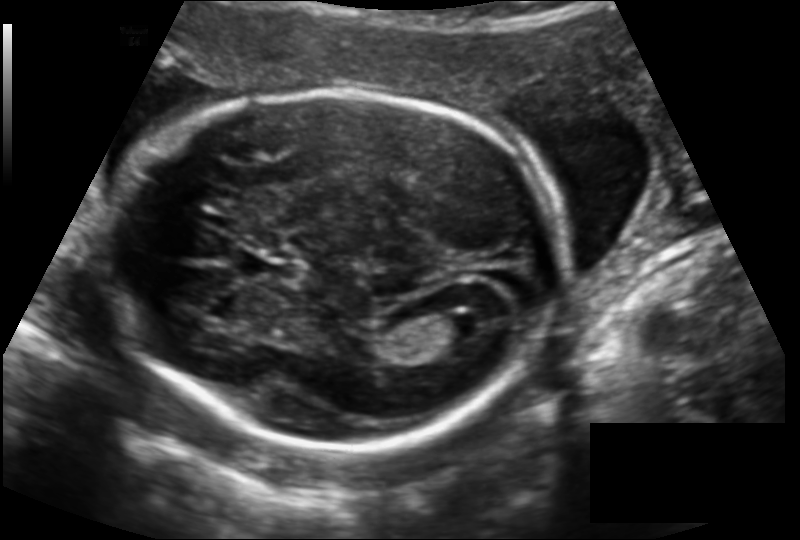
Fetal head ultrasound. Image width: 113.5 mm. Locate the fetal head and, if visible, the cavum septum pellucidum (CSP) and lateral ventricle (LV). Give bounding boxes as [x1,y1,x2,y2].

Head: [133,93,555,445]
CSP: [244,251,304,287]
Lateral ventricle: [427,307,482,347]